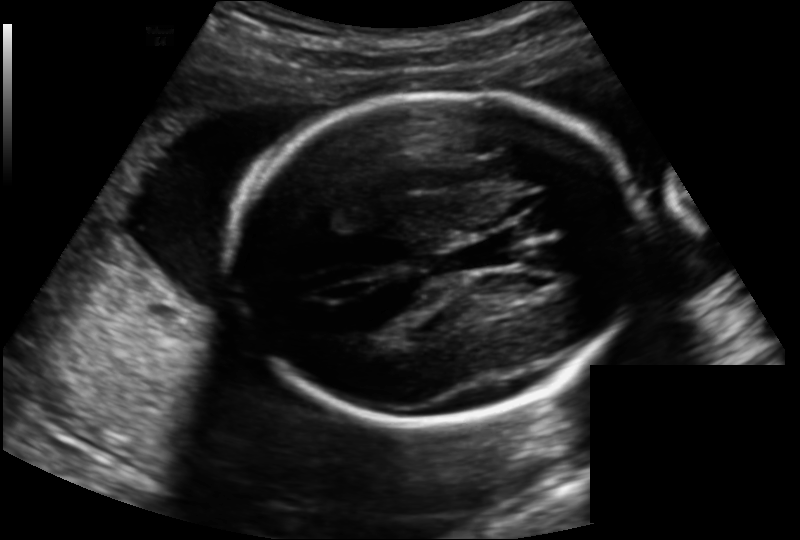
From this fetal ultrasound, estimate the head circumference (image width 130.7 mm).

Head circumference: 196.5 mm.